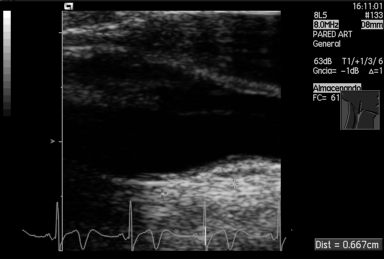
Classify this ultrasound image as one of these — fetal abdomen, fetal brain, fetal femur, fetal thorax, maternal cervix, or other. If it's fetal brain and one of the three standard brain planes (trans-thalamic, trans-cerebellum, trans-ventricular), name which.

Other